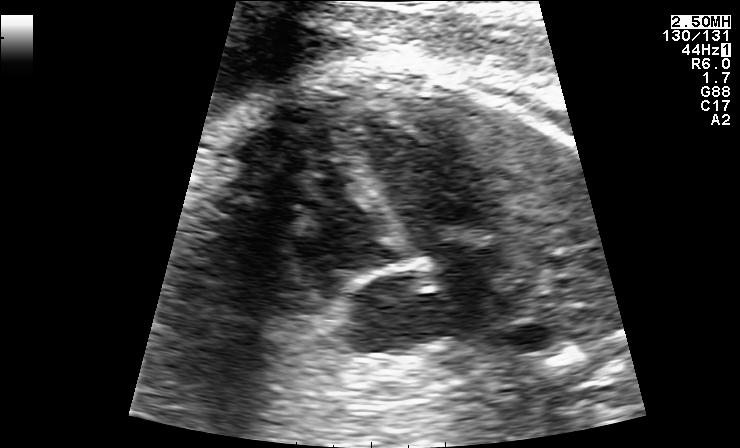
This is a 2D ultrasound frame. Does it show fetal abdomen, fetal brain, fetal femur, fetal thorax, maternal cervix, or other? If it's fetal brain and one of the three standard brain planes (trans-thalamic, trans-cerebellum, trans-ventricular), name which.

Fetal thorax